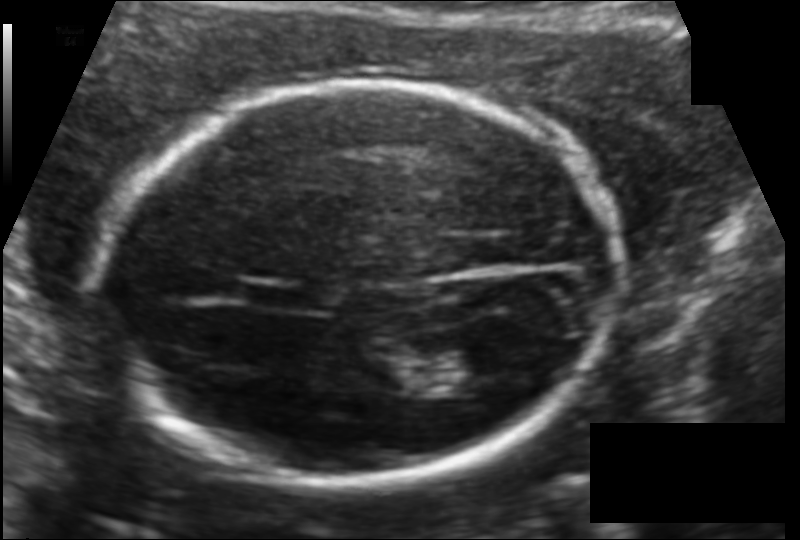
Fetal head ultrasound. Image width: 96.7 mm. Locate the fetal head.

Head: [104,83,624,480]